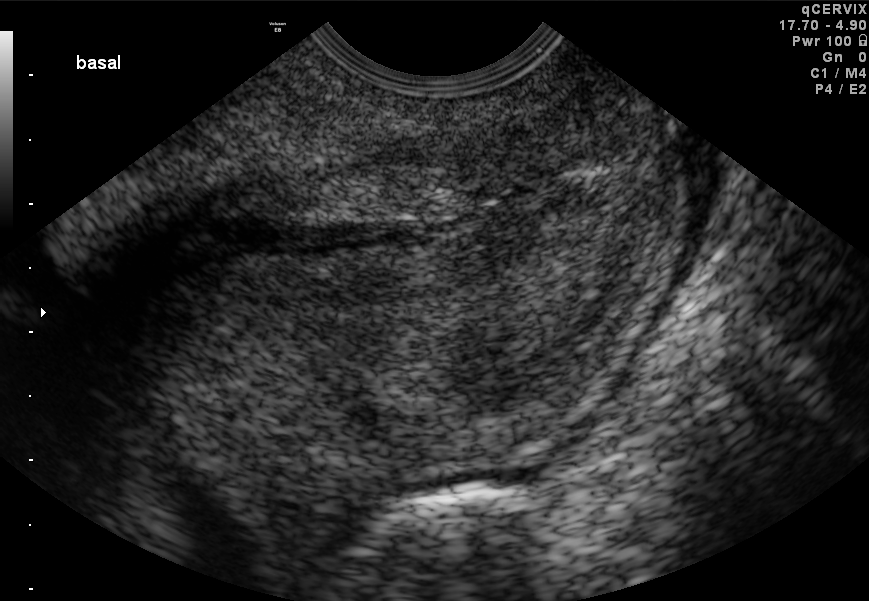
Identify the standard plane in this ultrasound image: fetal abdomen, fetal brain, fetal femur, fetal thorax, maternal cervix, or other. If it's fetal brain and one of the three standard brain planes (trans-thalamic, trans-cerebellum, trans-ventricular), name which.

Maternal cervix